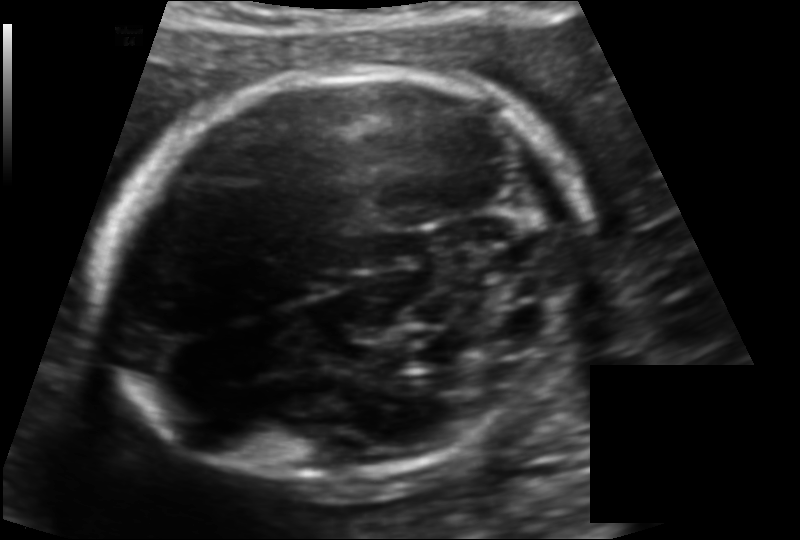
Fetal head ultrasound. Image width: 100.1 mm. Locate the fetal head.

Head: [103,66,586,487]